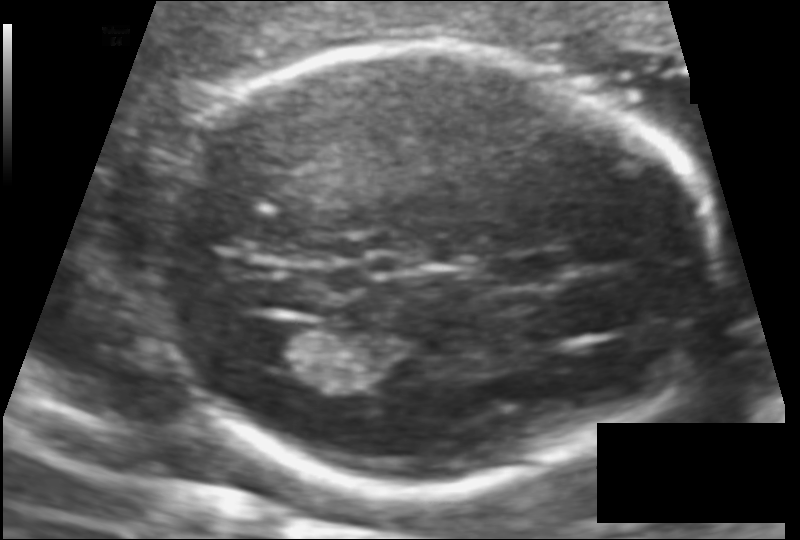
Estimate the fetal head circumference from this 2D ultrasound. Image width: 84.7 mm.

Head circumference: 173.7 mm.